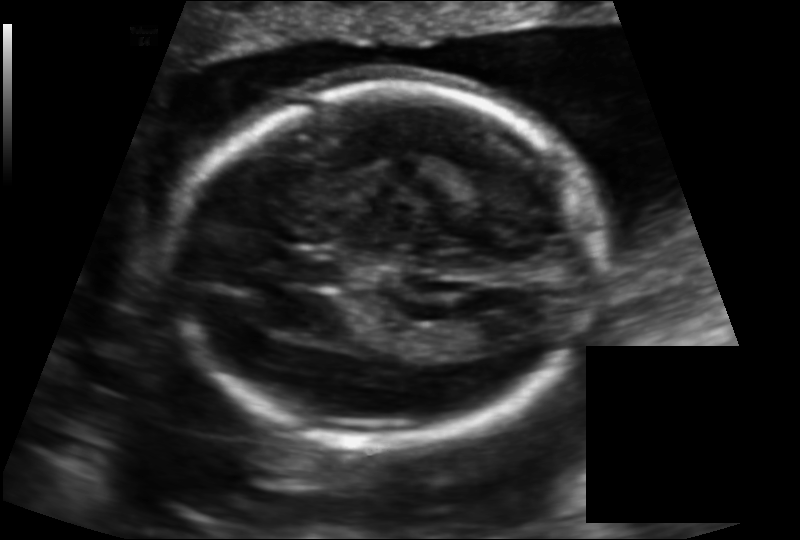
Fetal head ultrasound. Image width: 106.6 mm. Locate the fetal head.

Head: [173,86,596,440]